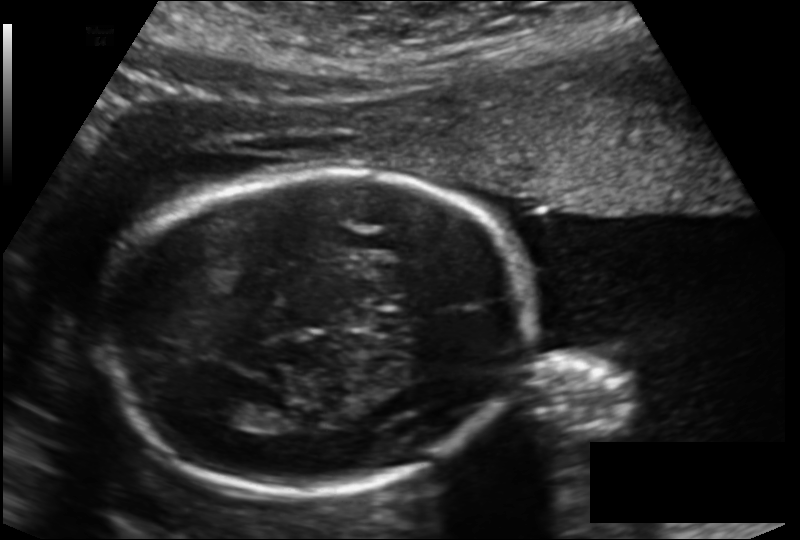
Fetal head ultrasound. Image width: 123.8 mm. Where is the lateral ventricle?

Lateral ventricle bounding box: [201,394,262,429]